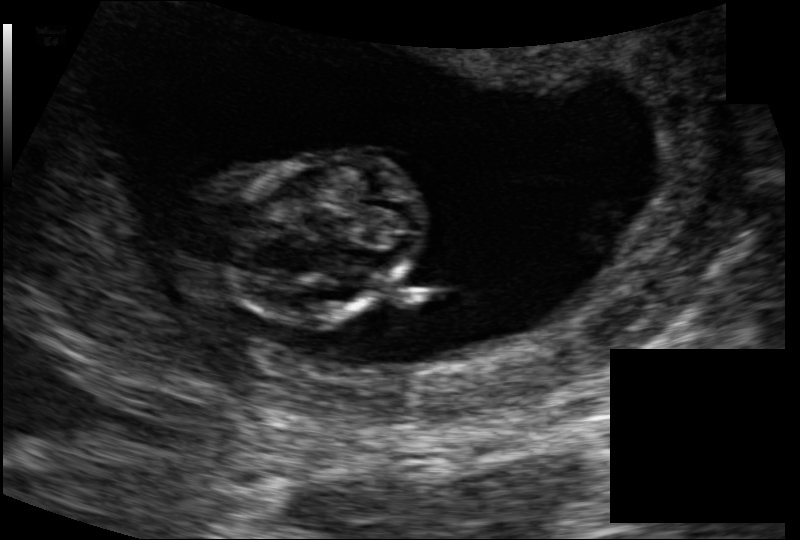
In this fetal head ultrasound, give the bounding box of the fetal head. Image width: 92.7 mm.

[221,148,425,325]